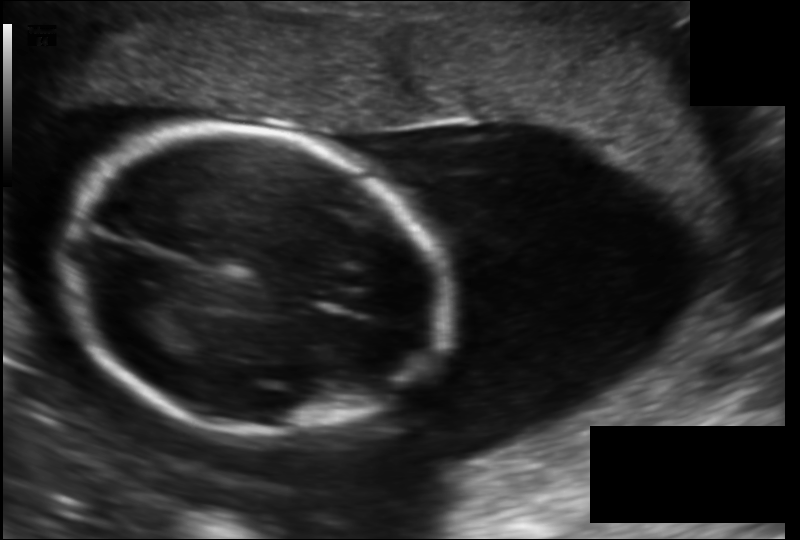
Fetal head ultrasound. Image width: 124.6 mm. Locate the fetal head.

Head: [66,129,442,434]